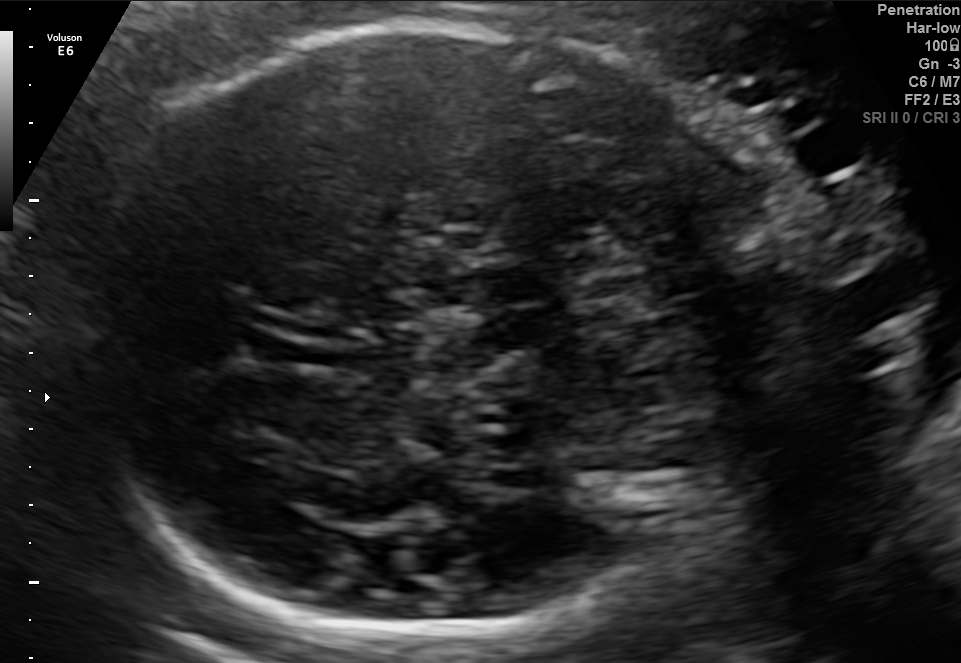
Fetal brain, trans-thalamic plane. Locate the fetal head and, if visible, the cavum septum pellucidum (CSP) and lateral ventricle (LV). Give bounding boxes as [x1,y1,x2,y2].

Head: [74,25,775,640]